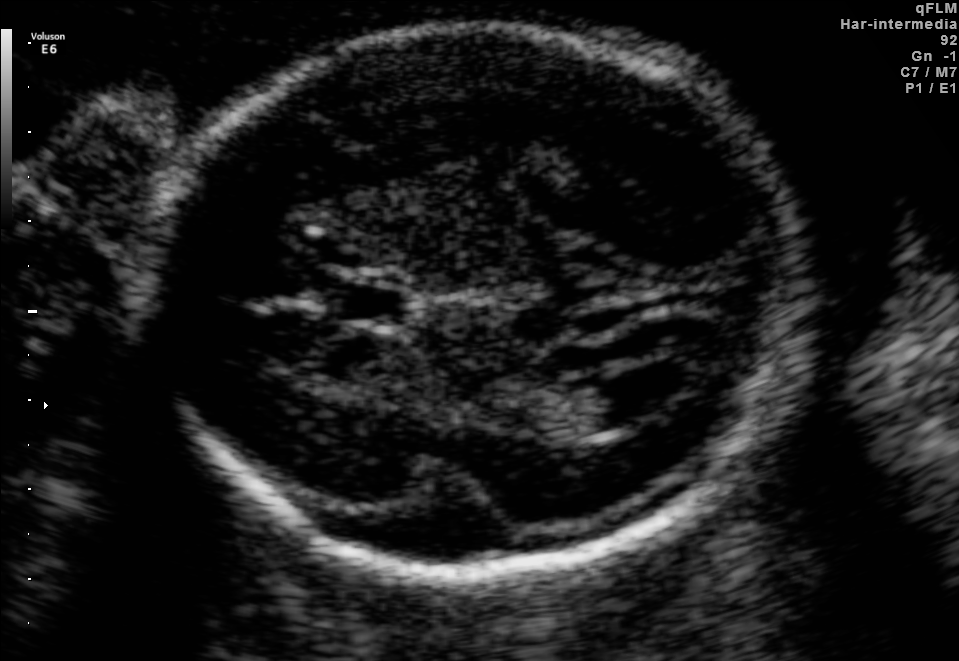
Fetal brain, trans-ventricular plane. Where is the fetal head?

Head bounding box: [121,17,832,592]